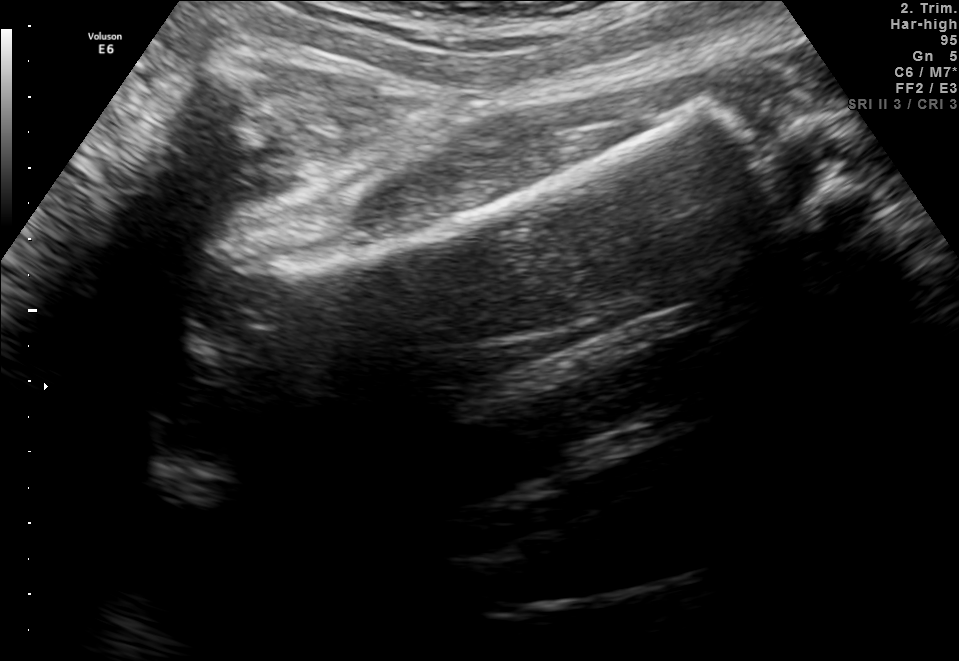
Identify the standard plane in this ultrasound image: fetal abdomen, fetal brain, fetal femur, fetal thorax, maternal cervix, or other. If it's fetal brain and one of the three standard brain planes (trans-thalamic, trans-cerebellum, trans-ventricular), name which.

Fetal femur